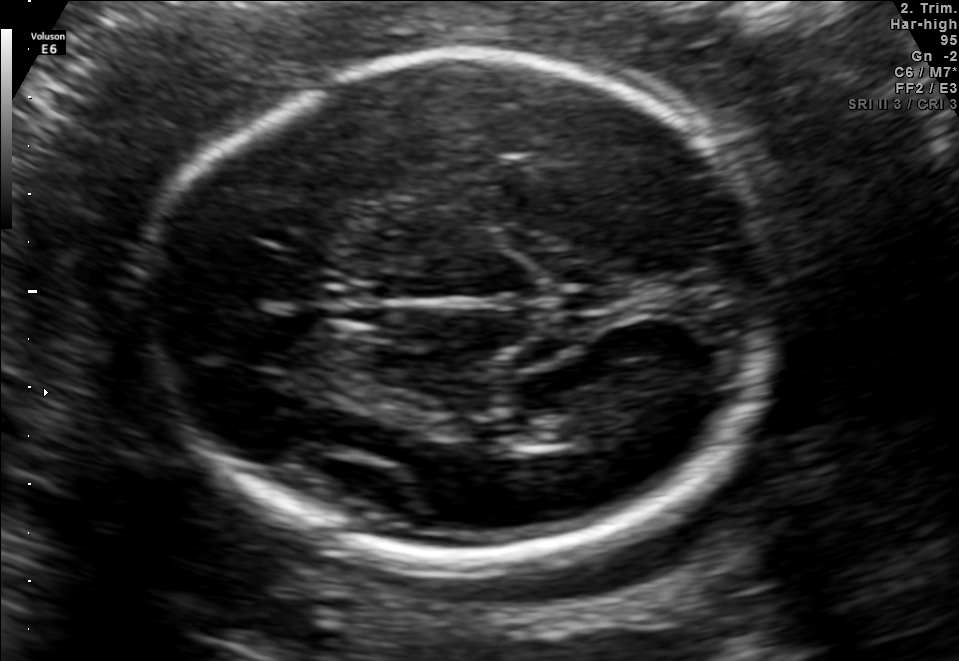
In this fetal brain, trans-thalamic plane, give bounding boxes for the head outline, cavum septum pellucidum (CSP), and lateral ventricle (LV), where visible.

Head: [145,49,768,560]
Lateral ventricle: [514,408,581,447]